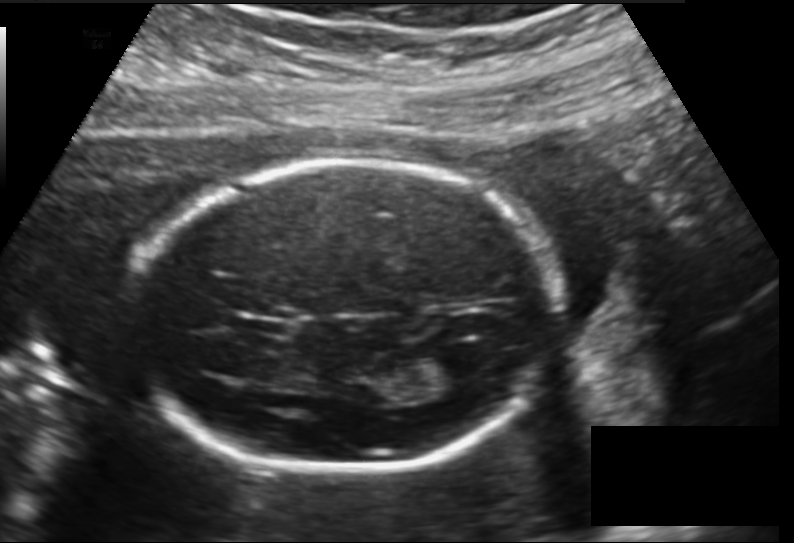
In this fetal head ultrasound, give the bounding box of the cavum septum pellucidum. Image width: 124.7 mm.

[243,316,287,338]